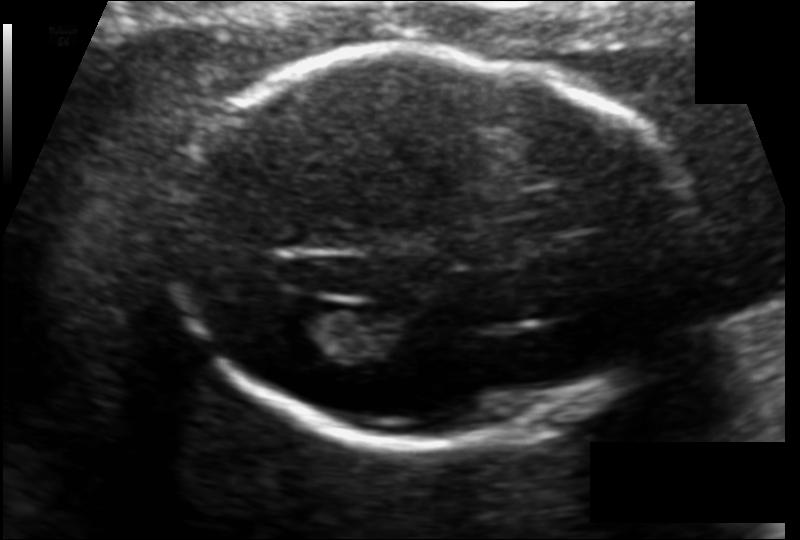
In this fetal head ultrasound, give the bounding box of the fetal head. Image width: 96.2 mm.

[175,49,688,450]